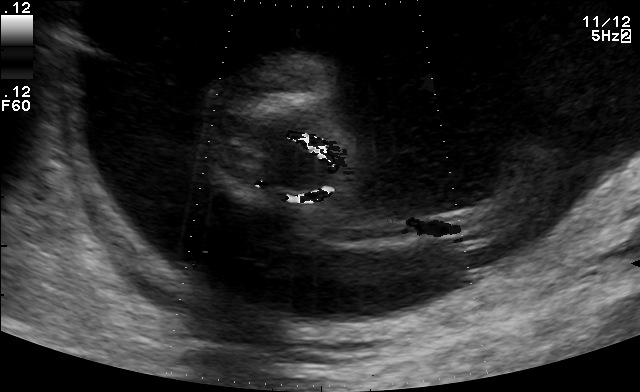
This is a 2D ultrasound frame. Does it show fetal abdomen, fetal brain, fetal femur, fetal thorax, maternal cervix, or other? If it's fetal brain and one of the three standard brain planes (trans-thalamic, trans-cerebellum, trans-ventricular), name which.

Other